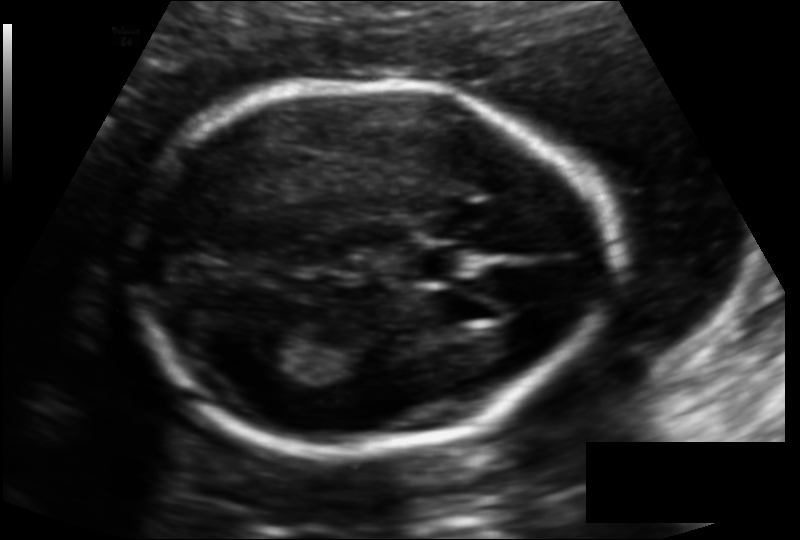
Fetal head ultrasound. Image width: 96.8 mm. Locate the fetal head.

Head: [127,84,605,451]